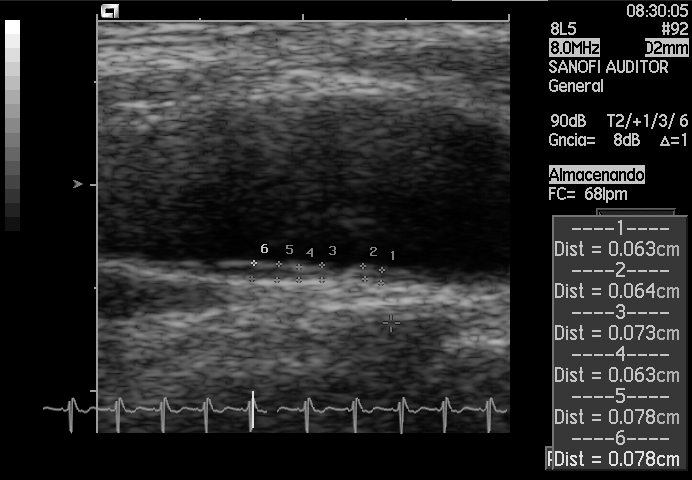
Identify the standard plane in this ultrasound image: fetal abdomen, fetal brain, fetal femur, fetal thorax, maternal cervix, or other. If it's fetal brain and one of the three standard brain planes (trans-thalamic, trans-cerebellum, trans-ventricular), name which.

Other